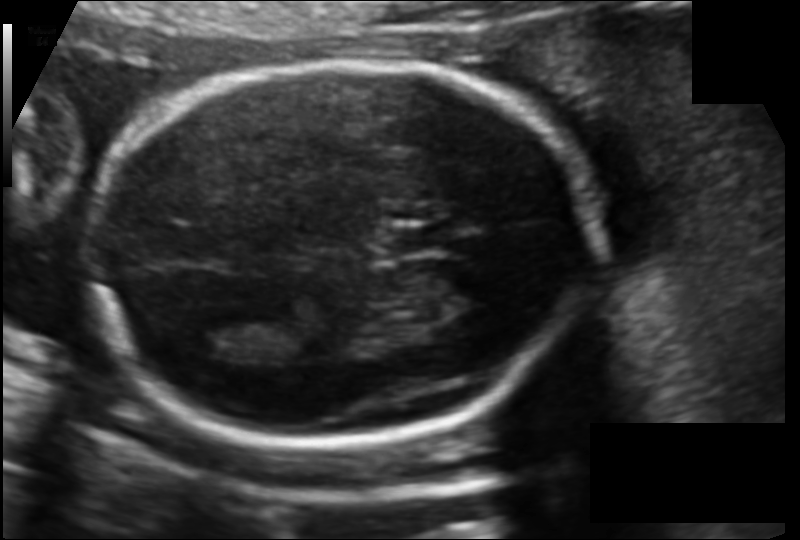
Fetal head ultrasound. Image width: 96.2 mm. Locate the lateral ventricle.

Lateral ventricle: [185,323,251,360]